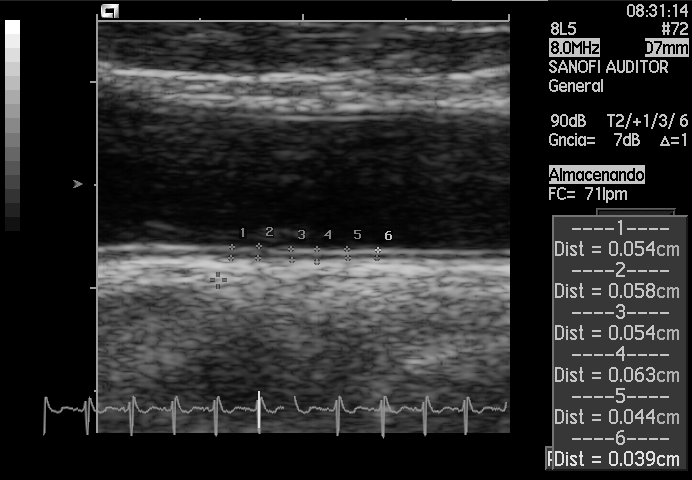
Classify this ultrasound image as one of these — fetal abdomen, fetal brain, fetal femur, fetal thorax, maternal cervix, or other. If it's fetal brain and one of the three standard brain planes (trans-thalamic, trans-cerebellum, trans-ventricular), name which.

Other